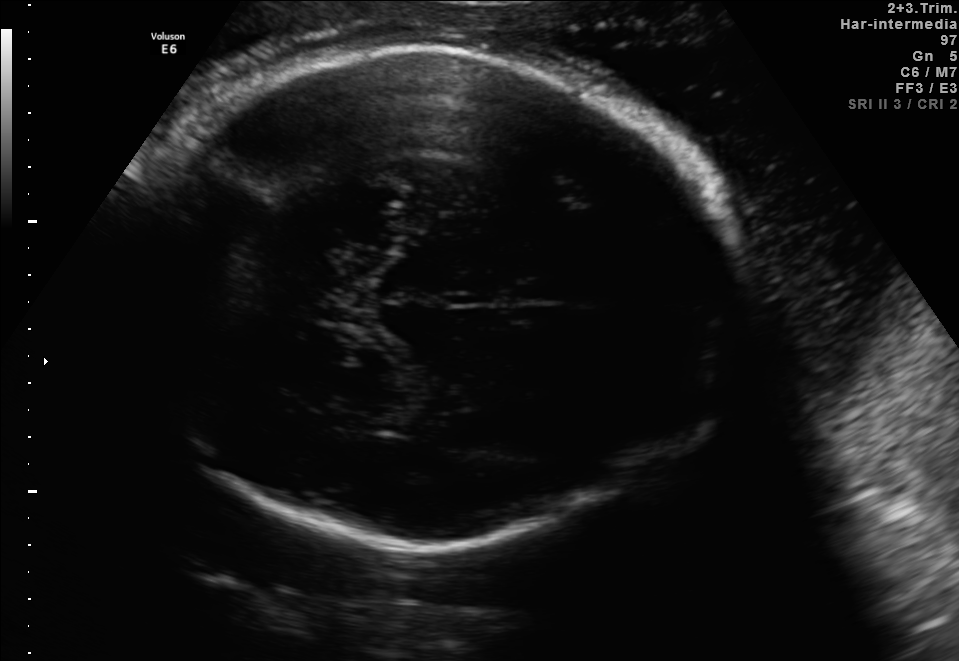
In this fetal brain, trans-thalamic plane, give the bounding box of the fetal head.

[111,45,742,546]